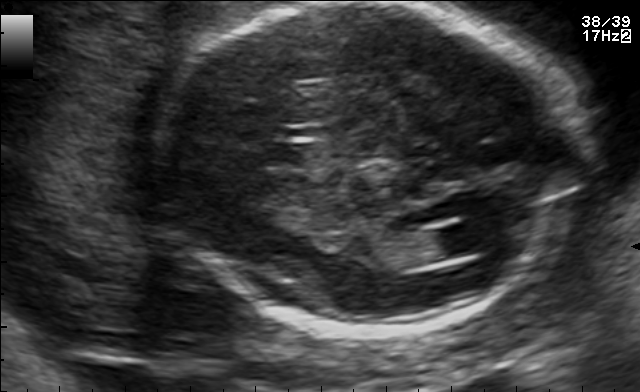
In this fetal brain, trans-ventricular plane, give the bounding box of the lateral ventricle.

[423,217,494,262]